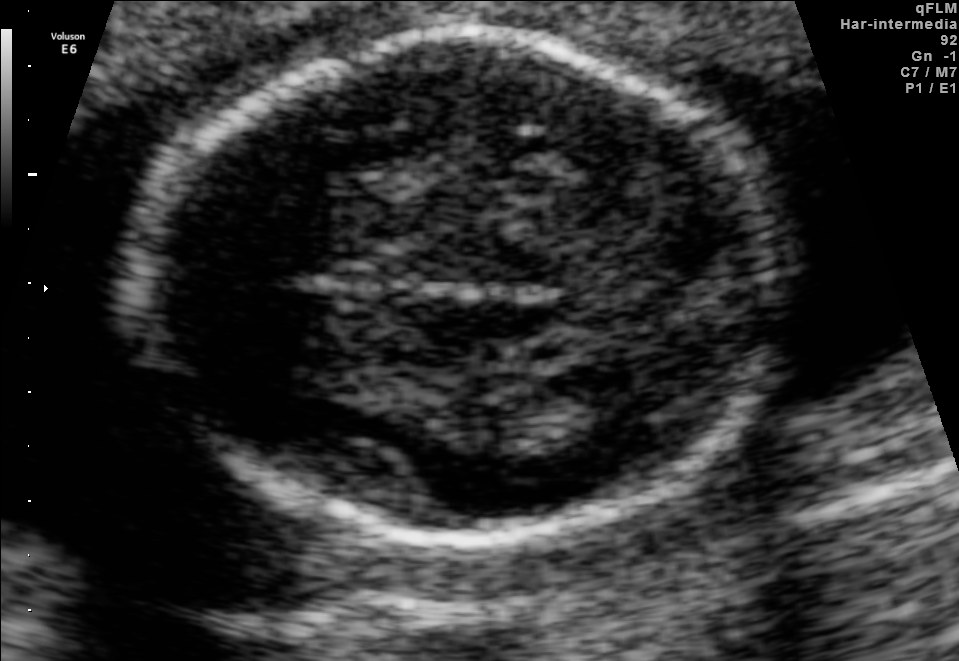
Fetal brain, trans-thalamic plane. Give [x1,y1,x2,y2] bounding boxes for each visible structure among: fetal head, CSP, LV.

Head: [130,30,785,541]